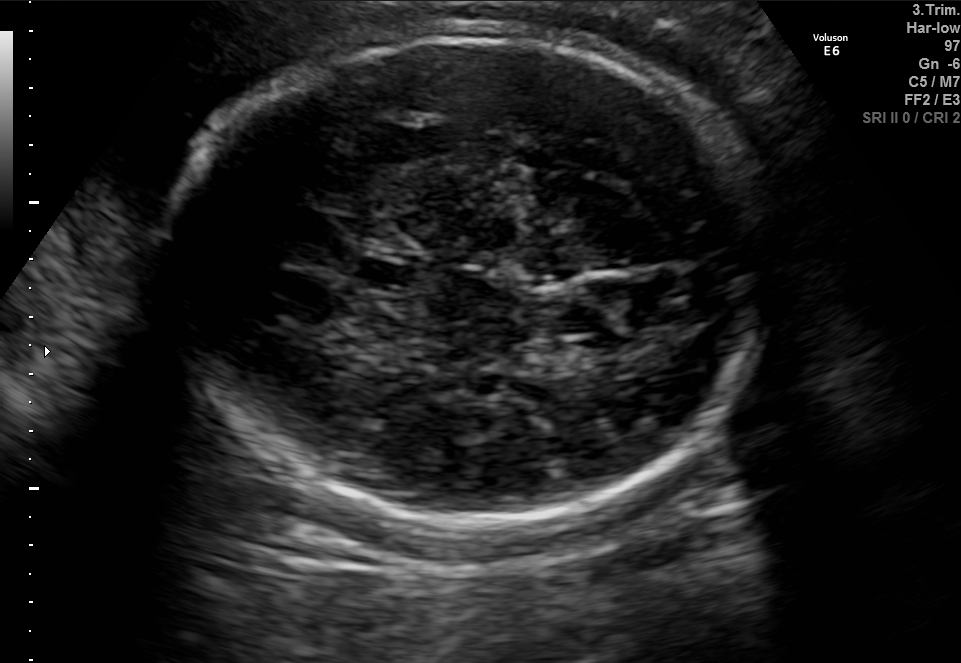
In this fetal brain, trans-thalamic plane, give the bounding box of the cavum septum pellucidum.

[353,257,415,288]